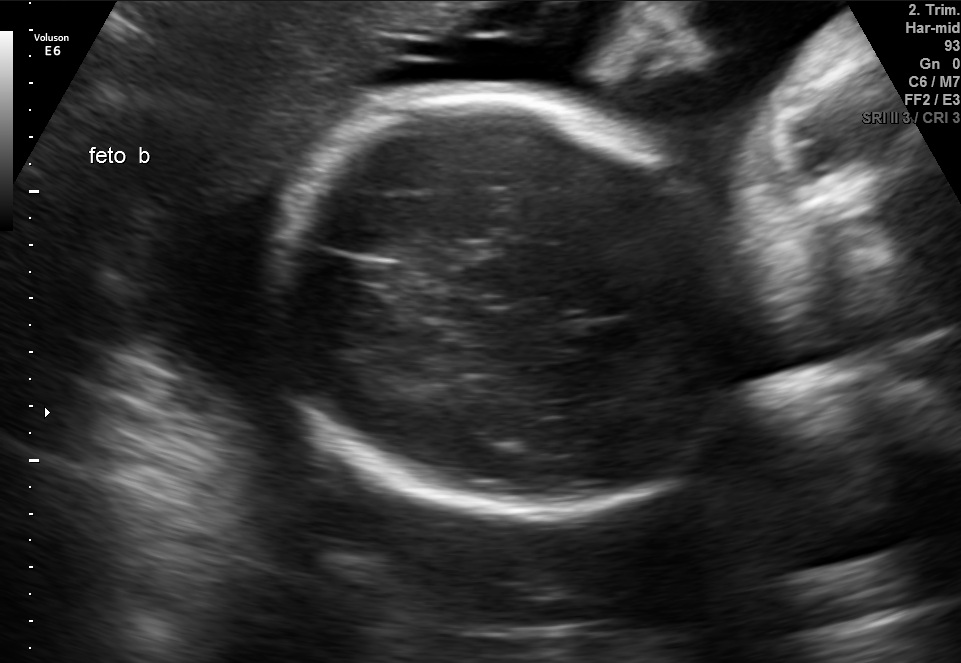
Fetal brain, trans-thalamic plane. Locate the fetal head and, if visible, the cavum septum pellucidum (CSP) and lateral ventricle (LV). Give bounding boxes as [x1,y1,x2,y2].

Head: [272,95,752,520]